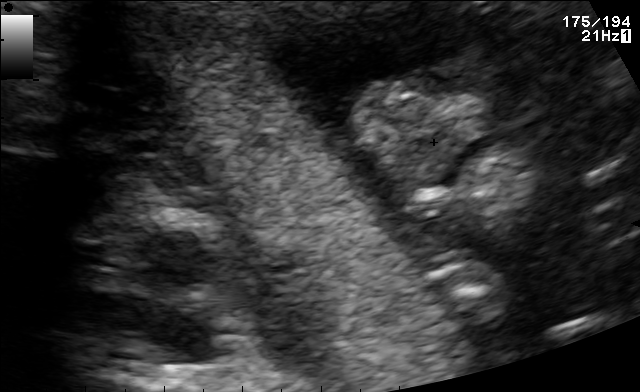
This is a 2D ultrasound frame. Does it show fetal abdomen, fetal brain, fetal femur, fetal thorax, maternal cervix, or other? If it's fetal brain and one of the three standard brain planes (trans-thalamic, trans-cerebellum, trans-ventricular), name which.

Other